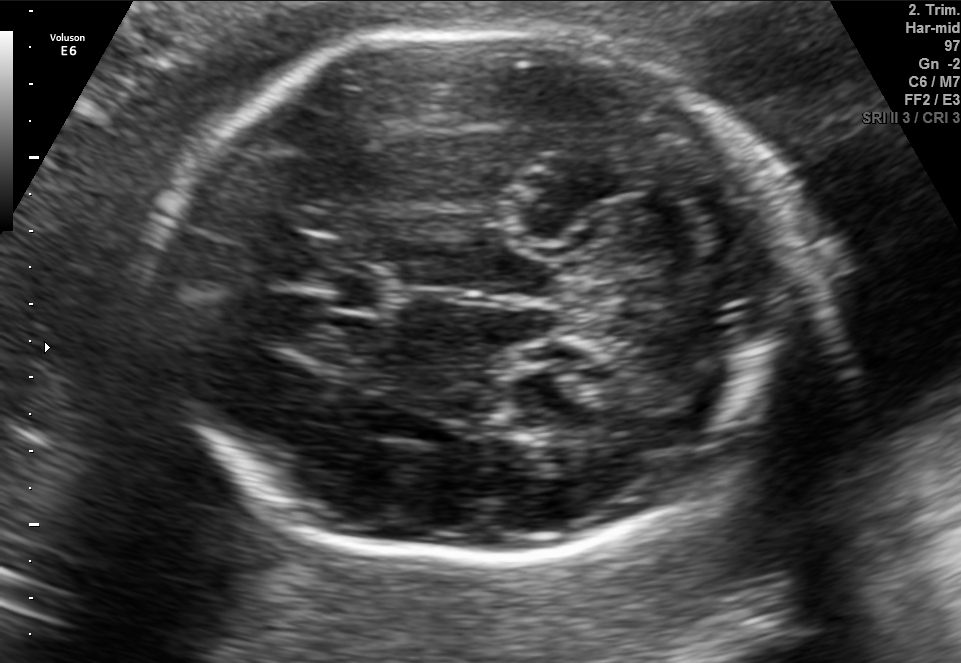
Fetal brain, trans-cerebellum plane. Give [x1,y1,x2,y2] bounding boxes for each visible structure among: fetal head, CSP, LV.

Head: [163,33,784,564]
CSP: [324,268,400,318]